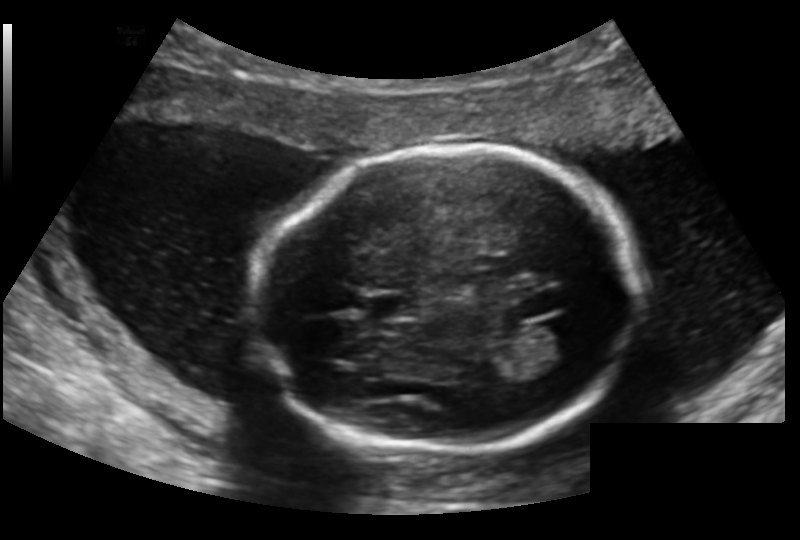
What is the fetal head circumference? Image width is 127.4 mm.

178.1 mm